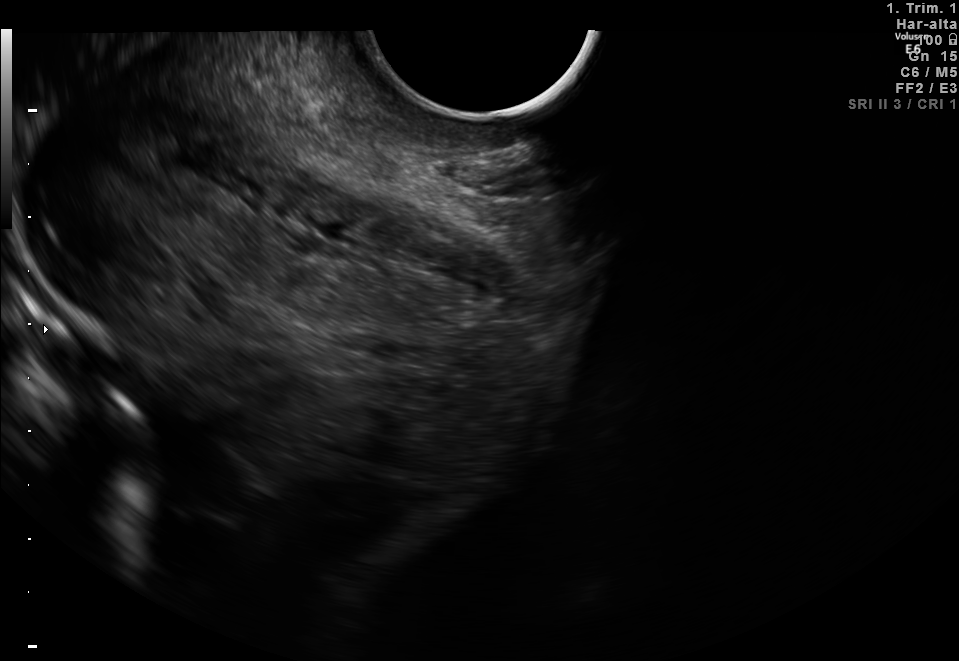
Identify the standard plane in this ultrasound image: fetal abdomen, fetal brain, fetal femur, fetal thorax, maternal cervix, or other. If it's fetal brain and one of the three standard brain planes (trans-thalamic, trans-cerebellum, trans-ventricular), name which.

Maternal cervix